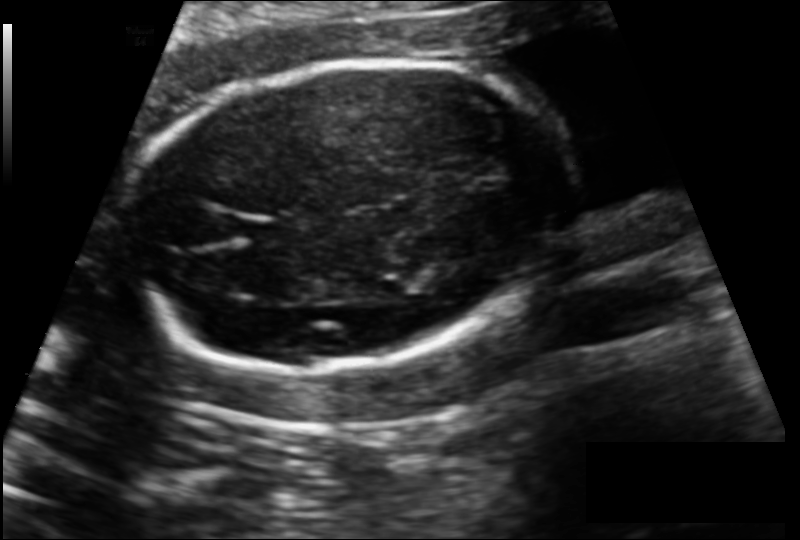
From this fetal ultrasound, estimate the head circumference (image width 111.1 mm).

Head circumference: 166.2 mm.